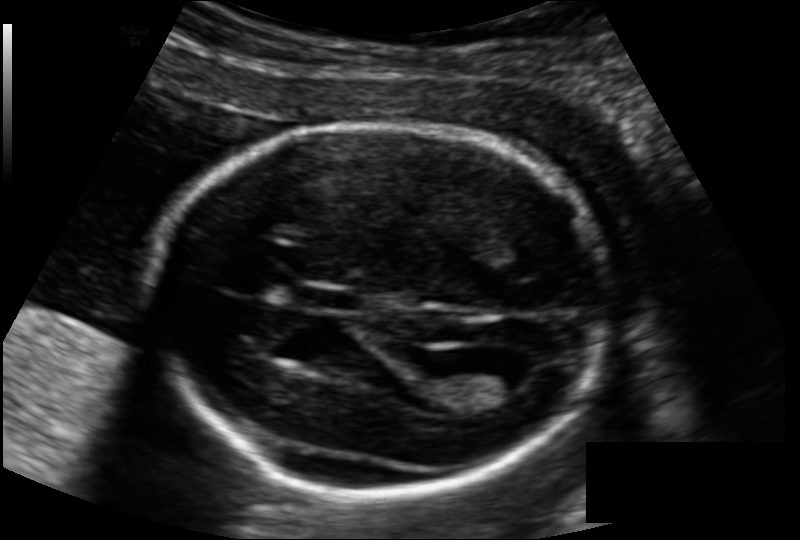
In this fetal head ultrasound, give bounding boxes for the head outline, cavum septum pellucidum (CSP), and lateral ventricle (LV), where visible. Image width: 106.7 mm.

Head: [153,123,608,492]
CSP: [295,280,355,315]
Lateral ventricle: [467,350,539,407]